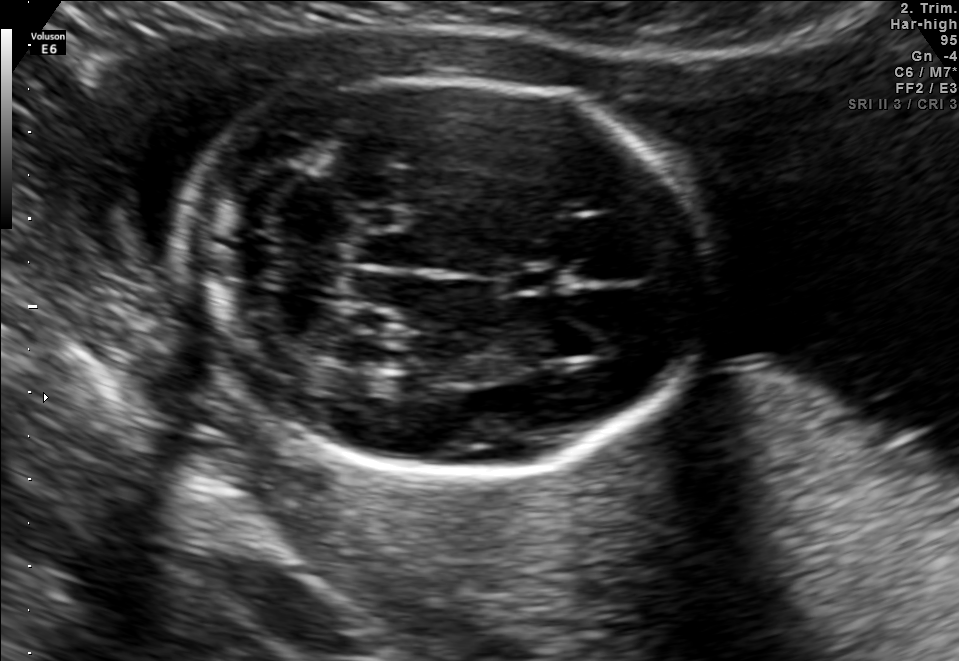
Fetal brain, trans-cerebellum plane. Locate the cavum septum pellucidum.

CSP: [497,265,557,295]